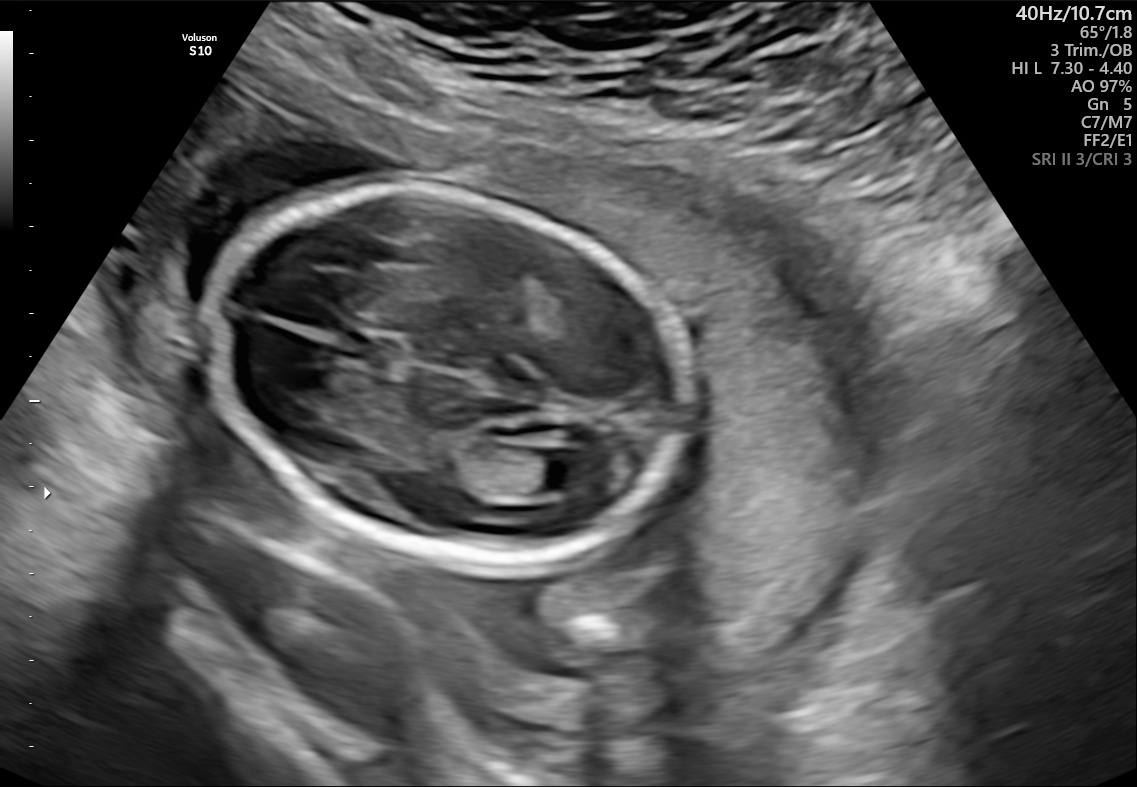
In this fetal brain, trans-ventricular plane, give the bounding box of the fetal head.

[205,183,692,566]